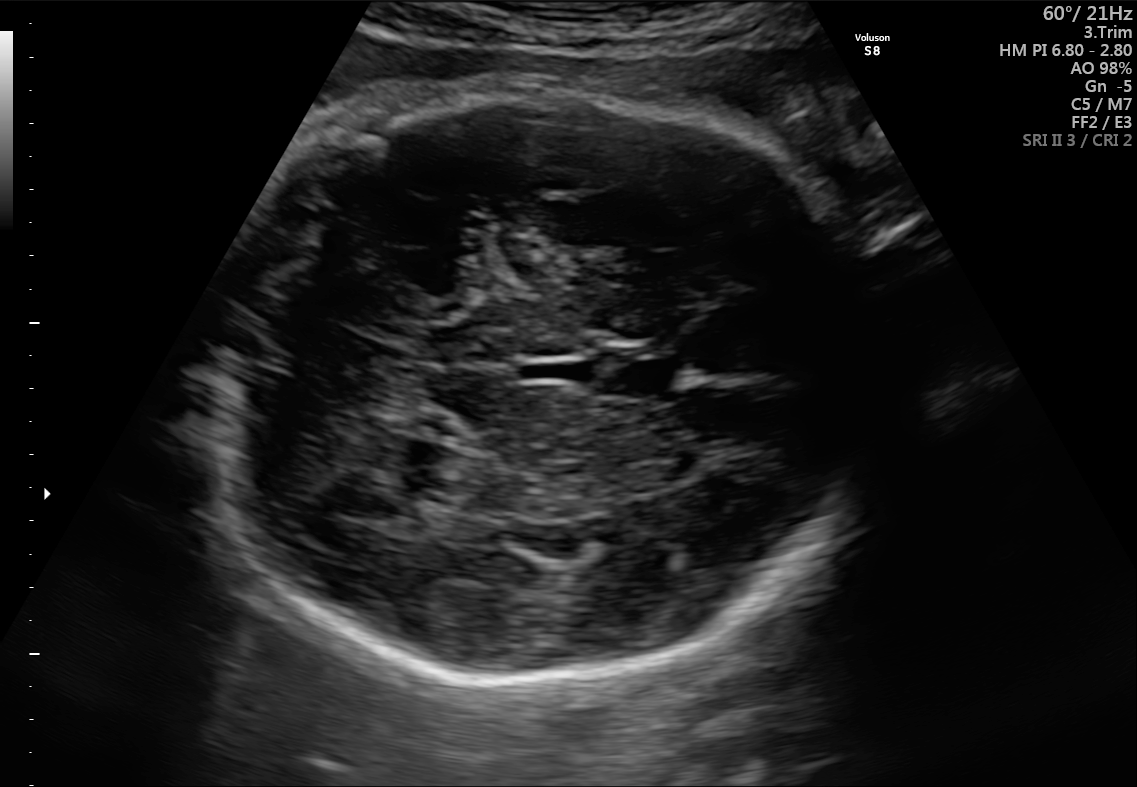
Which standard ultrasound plane is shown: fetal abdomen, fetal brain, fetal femur, fetal thorax, maternal cervix, or other? If it's fetal brain and one of the three standard brain planes (trans-thalamic, trans-cerebellum, trans-ventricular), name which.

Fetal brain (trans-cerebellum plane)